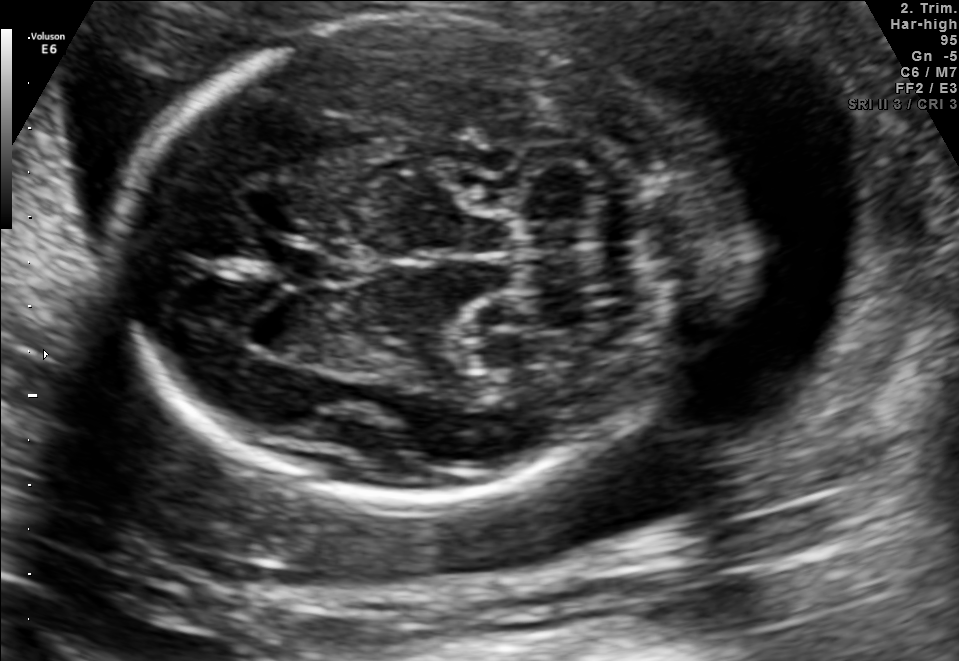
In this fetal brain, trans-cerebellum plane, give bounding boxes for the head outline, cavum septum pellucidum (CSP), and lateral ventricle (LV), where visible.

Head: [124,14,719,501]
CSP: [271,243,340,290]